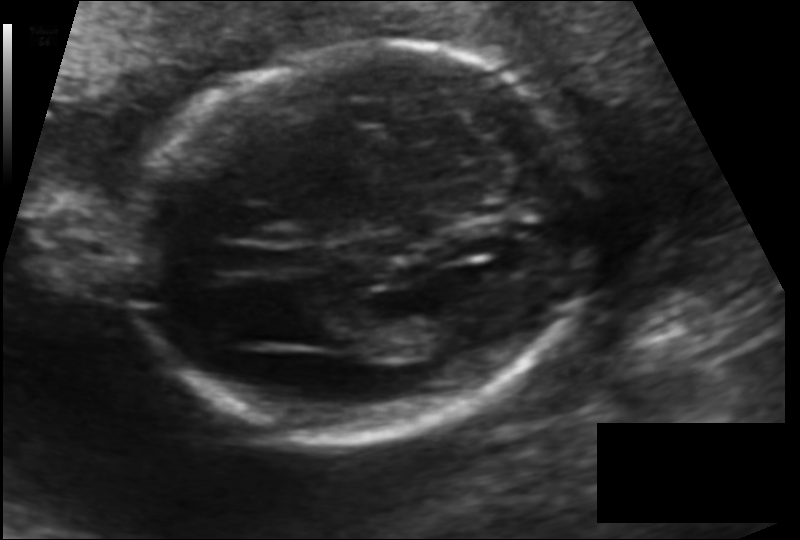
Fetal head ultrasound. Image width: 96.4 mm. Where is the fetal head?

Head bounding box: [132,44,590,434]